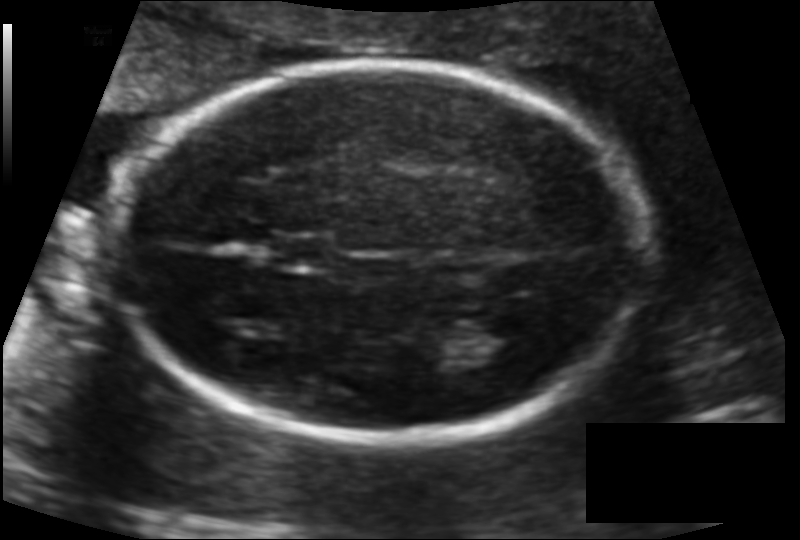
Measure the fetal head circumference shown in this ultrasound image. Image width: 91.7 mm.

Head circumference: 167.2 mm.